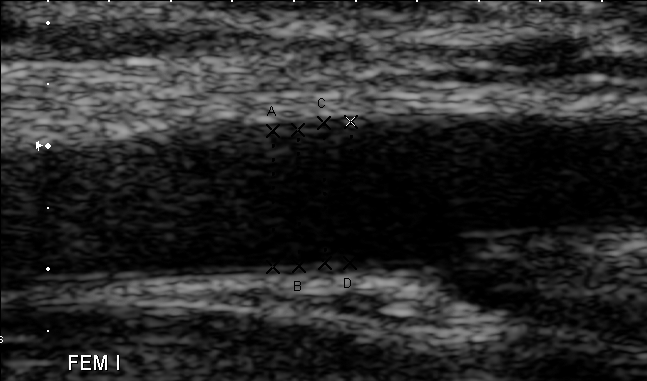
Which standard ultrasound plane is shown: fetal abdomen, fetal brain, fetal femur, fetal thorax, maternal cervix, or other? If it's fetal brain and one of the three standard brain planes (trans-thalamic, trans-cerebellum, trans-ventricular), name which.

Other